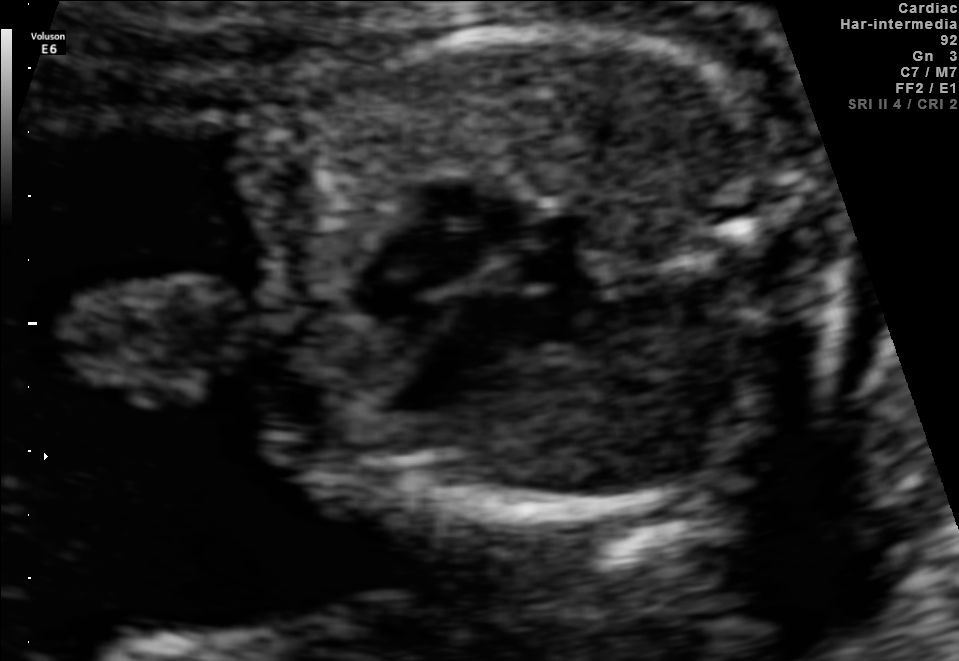
Identify the standard plane in this ultrasound image: fetal abdomen, fetal brain, fetal femur, fetal thorax, maternal cervix, or other. If it's fetal brain and one of the three standard brain planes (trans-thalamic, trans-cerebellum, trans-ventricular), name which.

Fetal thorax